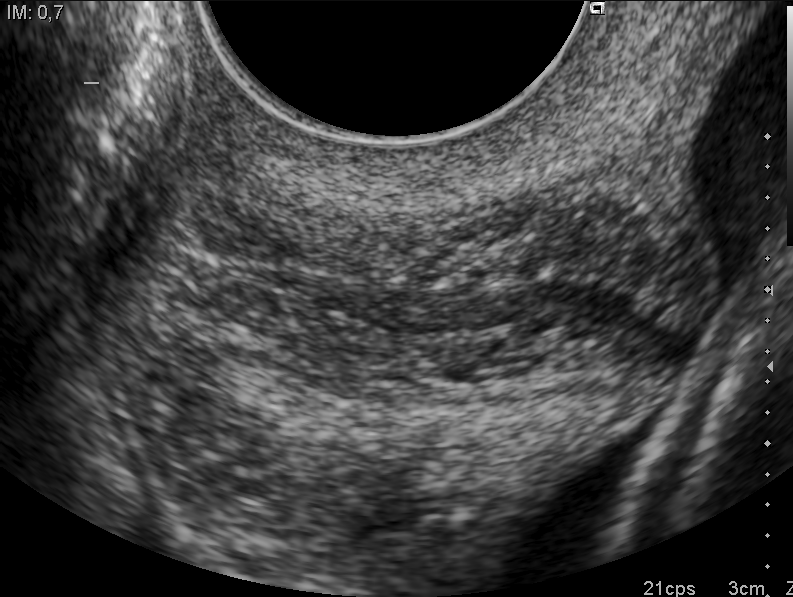
This is a 2D ultrasound frame. Does it show fetal abdomen, fetal brain, fetal femur, fetal thorax, maternal cervix, or other? If it's fetal brain and one of the three standard brain planes (trans-thalamic, trans-cerebellum, trans-ventricular), name which.

Maternal cervix